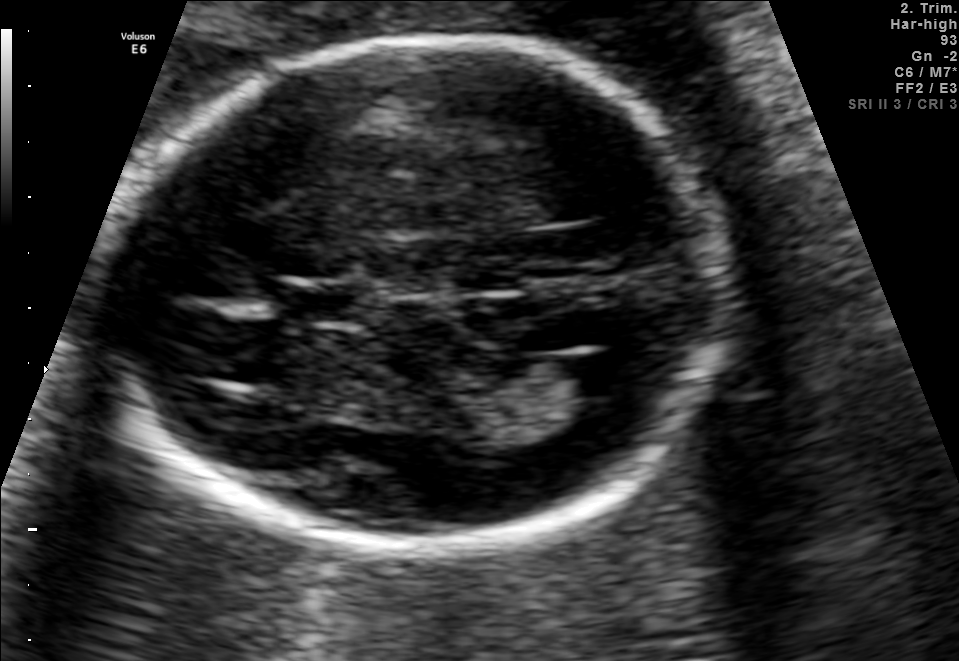
This is a 2D ultrasound frame. Does it show fetal abdomen, fetal brain, fetal femur, fetal thorax, maternal cervix, or other? If it's fetal brain and one of the three standard brain planes (trans-thalamic, trans-cerebellum, trans-ventricular), name which.

Fetal brain (trans-ventricular plane)